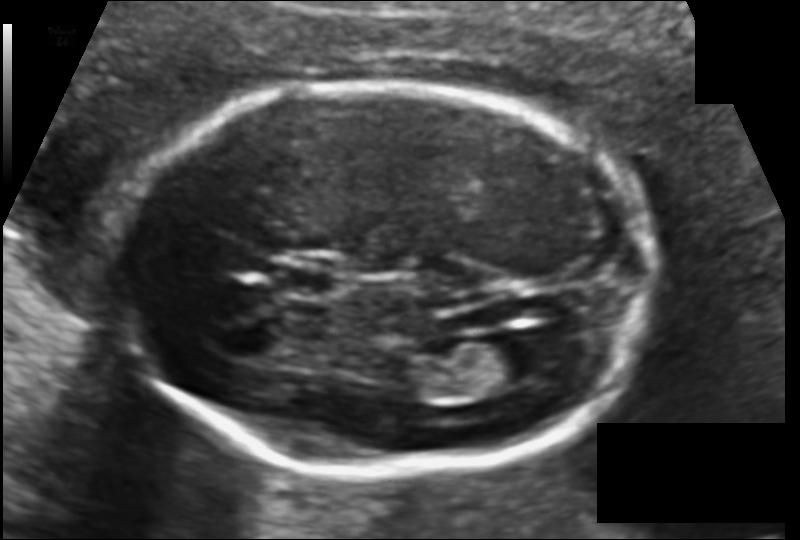
Fetal head ultrasound. Image width: 90.6 mm. Locate the fetal head.

Head: [122,84,657,474]